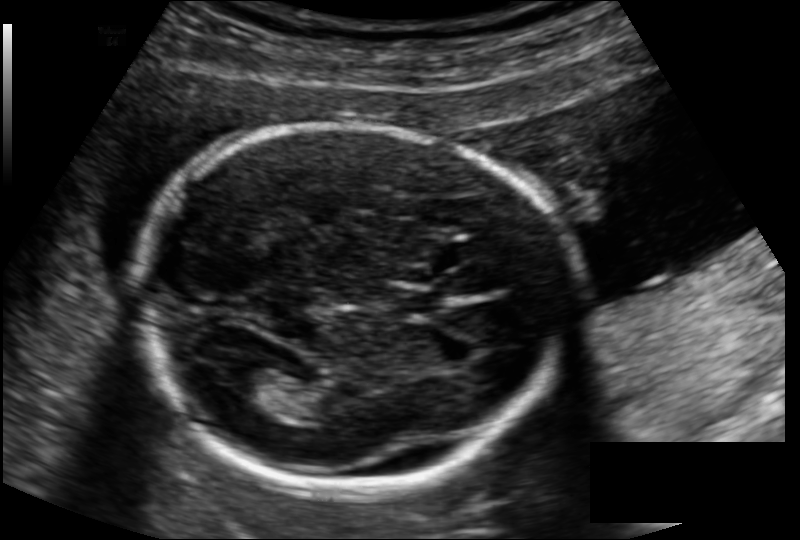
In this fetal head ultrasound, give bounding boxes for the head outline, cavum septum pellucidum (CSP), and lateral ventricle (LV), where visible. Image width: 107.6 mm.

Head: [141,122,562,492]
CSP: [385,284,441,316]
Lateral ventricle: [226,356,281,404]